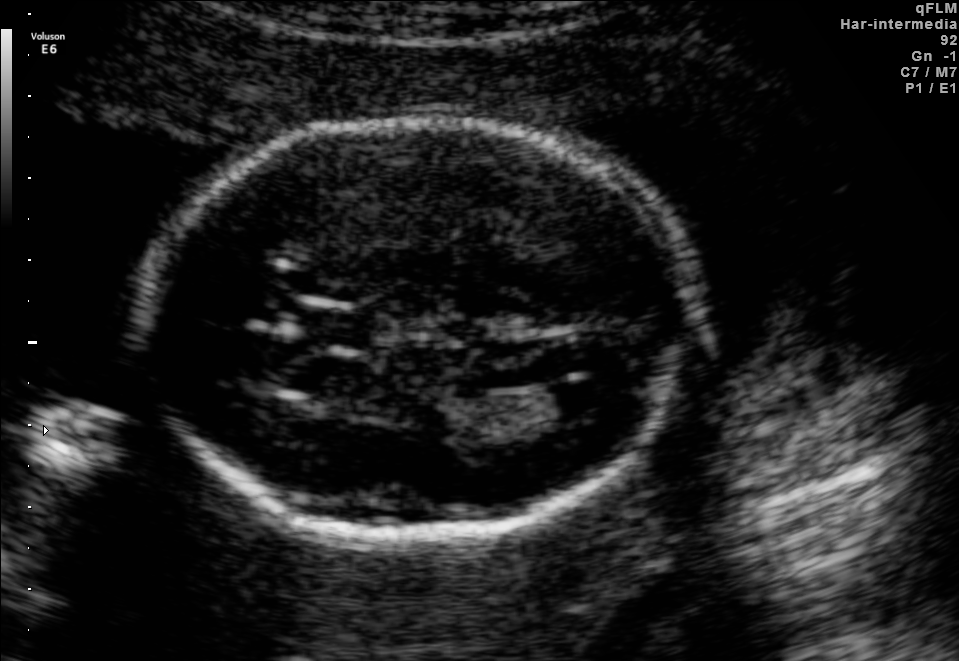
Fetal brain, trans-ventricular plane. Where is the fetal head?

Head bounding box: [133,111,706,546]